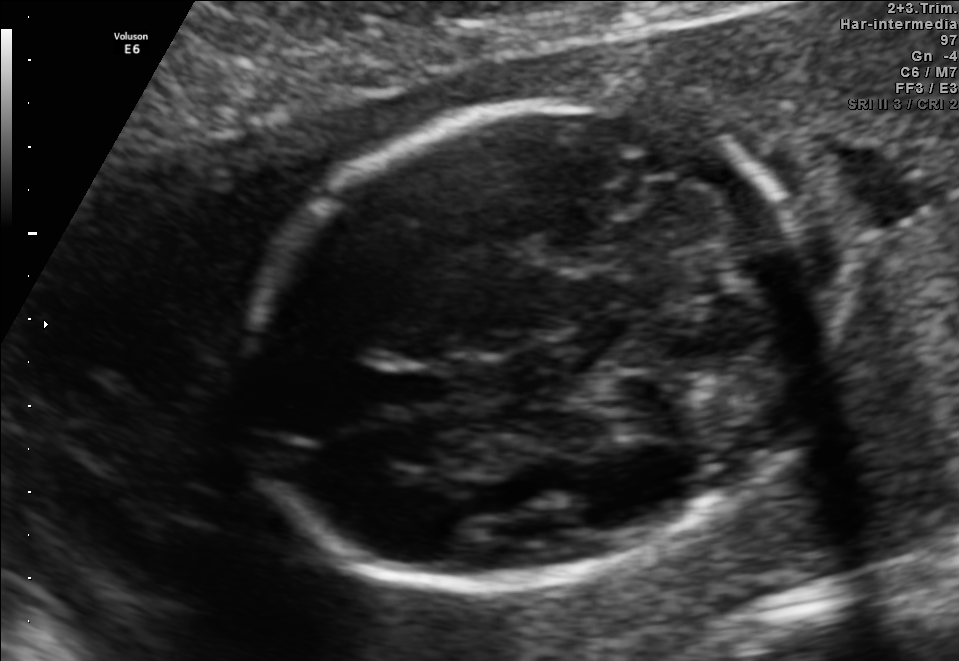
Fetal brain, trans-cerebellum plane. Where is the fetal head?

Head bounding box: [247,102,826,581]